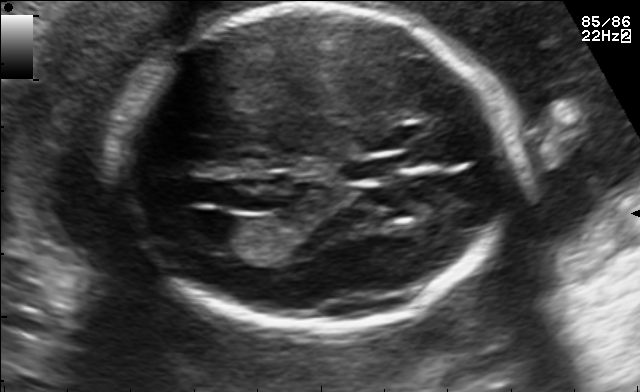
Fetal brain, trans-ventricular plane. Where is the fetal head?

Head bounding box: [118,2,518,337]